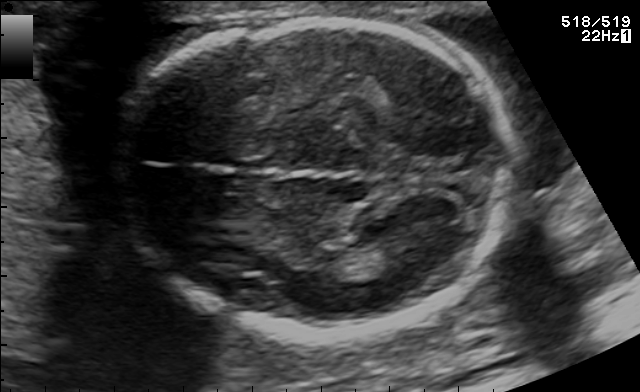
Fetal brain, trans-thalamic plane. Give [x1,y1,x2,y2] bounding boxes for each visible structure among: fetal head, CSP, LV.

Head: [121,17,514,335]